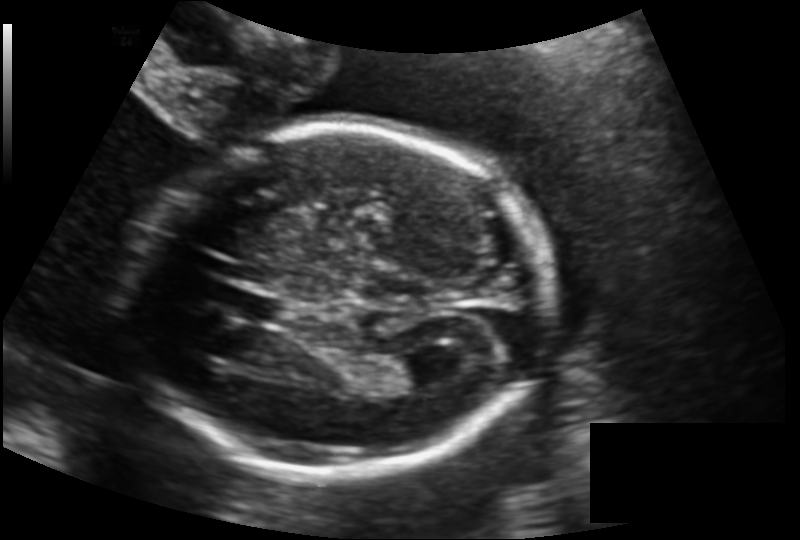
In this fetal head ultrasound, give the bounding box of the cavum septum pellucidum. Image width: 117.2 mm.

[225,284,291,330]